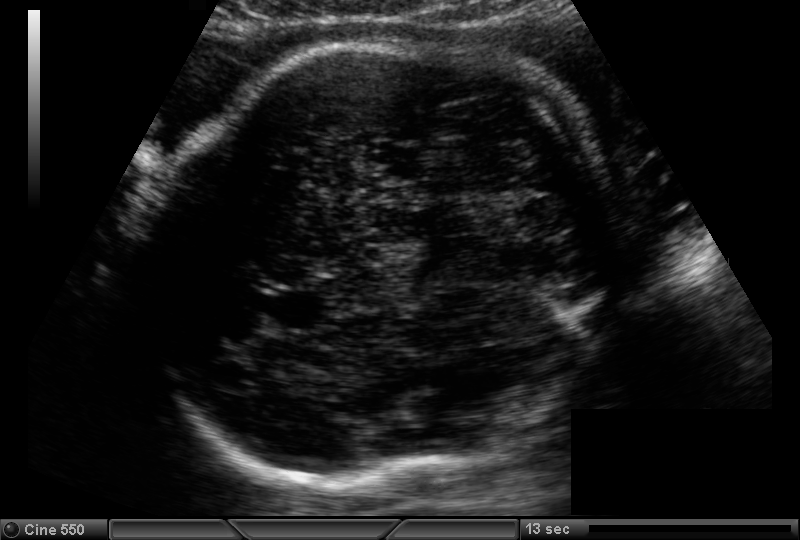
Fetal head ultrasound. Image width: 144.1 mm. Where is the fetal head?

Head bounding box: [142,43,608,484]